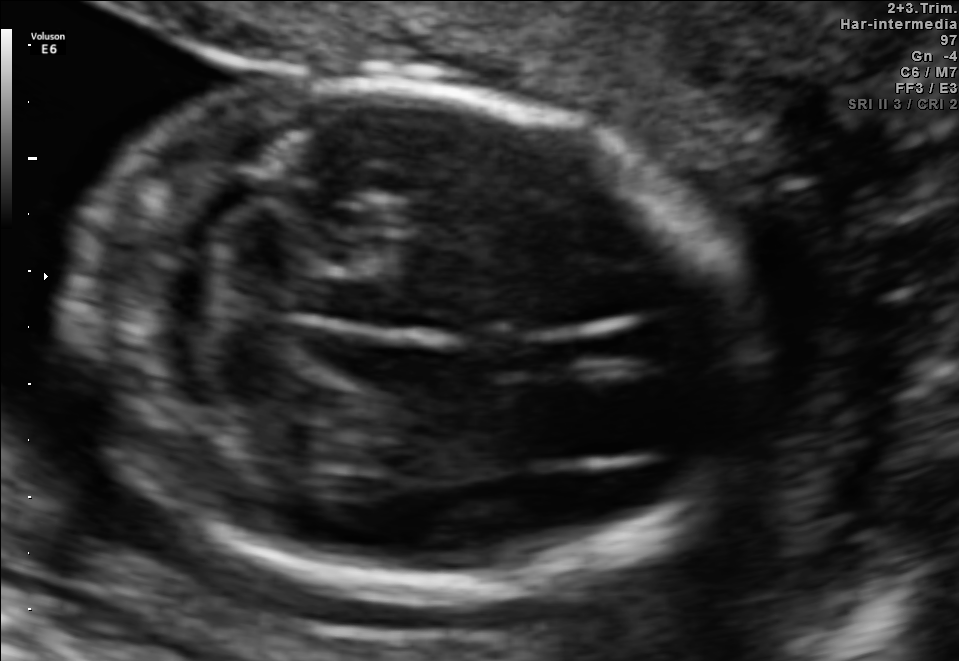
Fetal brain, trans-cerebellum plane. Locate the cavum septum pellucidum.

CSP: [478,330,581,381]